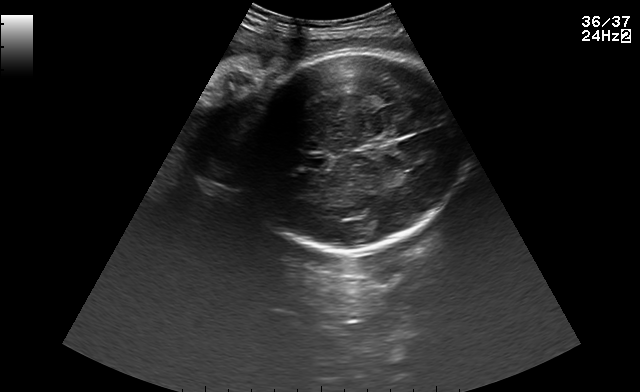
This is a 2D ultrasound frame. Does it show fetal abdomen, fetal brain, fetal femur, fetal thorax, maternal cervix, or other? If it's fetal brain and one of the three standard brain planes (trans-thalamic, trans-cerebellum, trans-ventricular), name which.

Fetal brain (trans-thalamic plane)